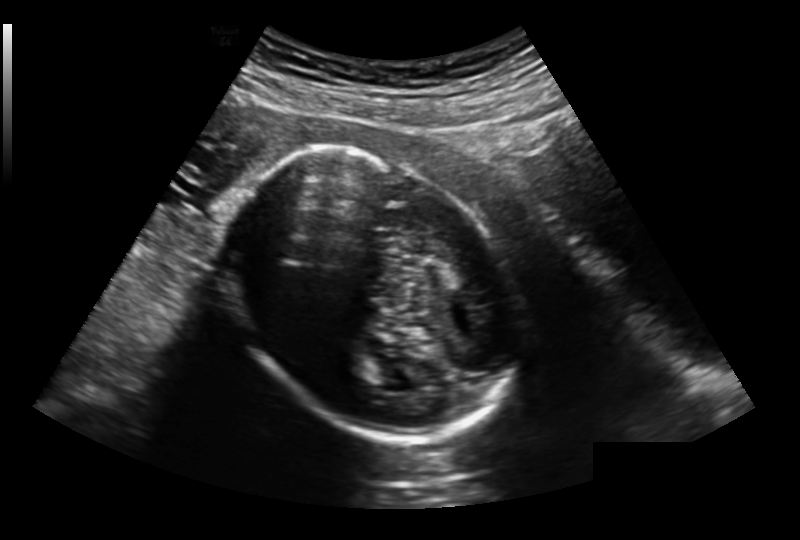
Fetal head ultrasound. Image width: 170.5 mm. Give [x1,y1,x2,y2] bounding boxes for each visible structure among: fetal head, CSP, LV.

Head: [234,145,516,444]